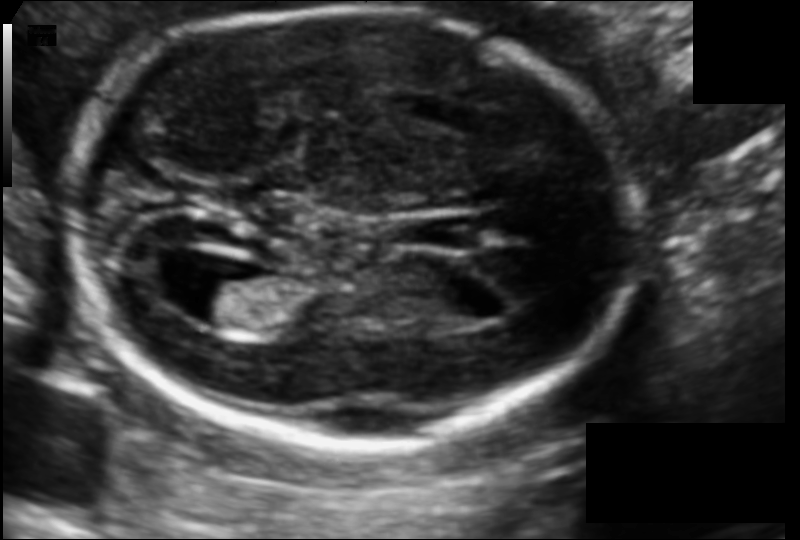
In this fetal head ultrasound, give the bounding box of the cavum septum pellucidum. Image width: 83.9 mm.

[421,216,479,250]